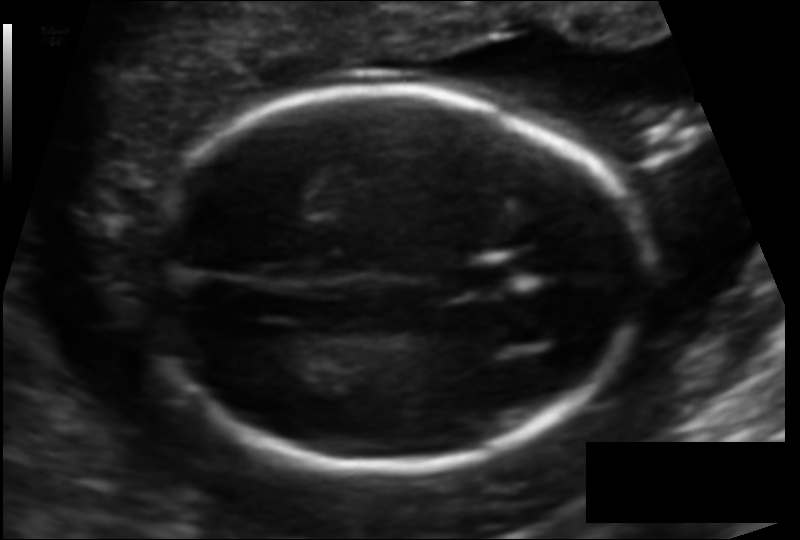
In this fetal head ultrasound, give bounding boxes for the head outline, cavum septum pellucidum (CSP), and lateral ventricle (LV), where visible. Image width: 91.5 mm.

Head: [152,88,645,470]
CSP: [443,256,512,300]